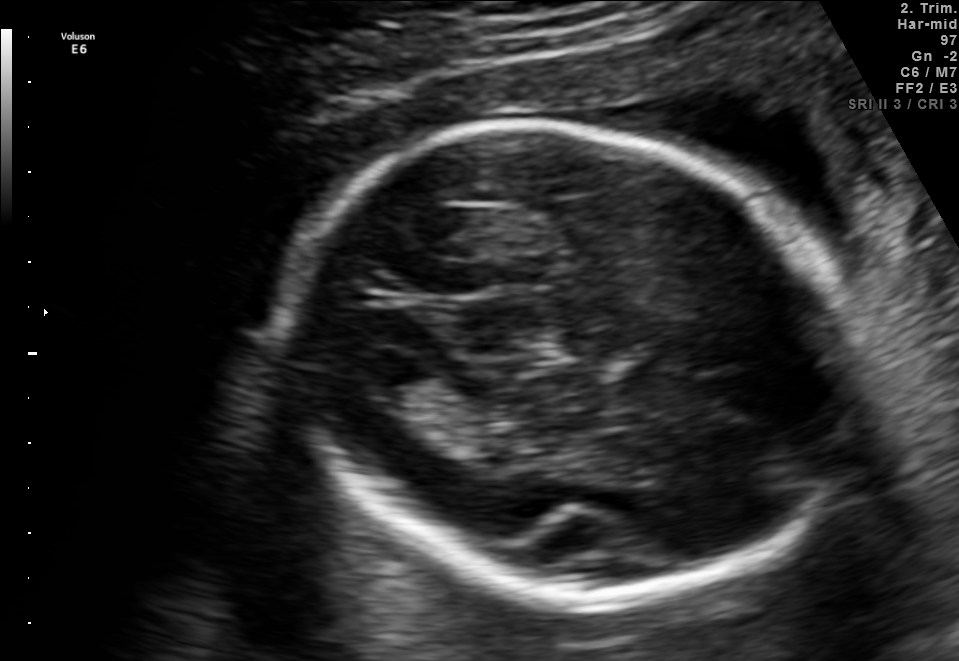
In this fetal brain, trans-thalamic plane, give the bounding box of the fetal head.

[288,123,861,604]